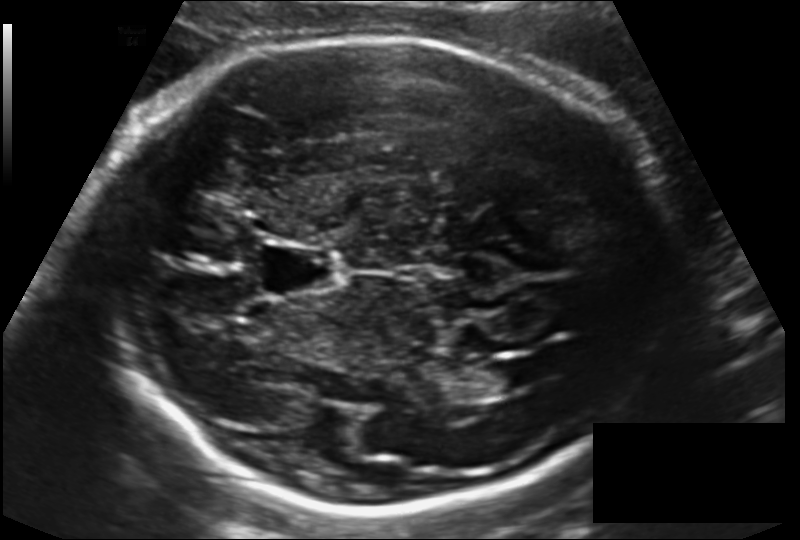
Measure the fetal head circumference shown in this ultrasound image. Image width: 123.9 mm.

Head circumference: 258.5 mm.